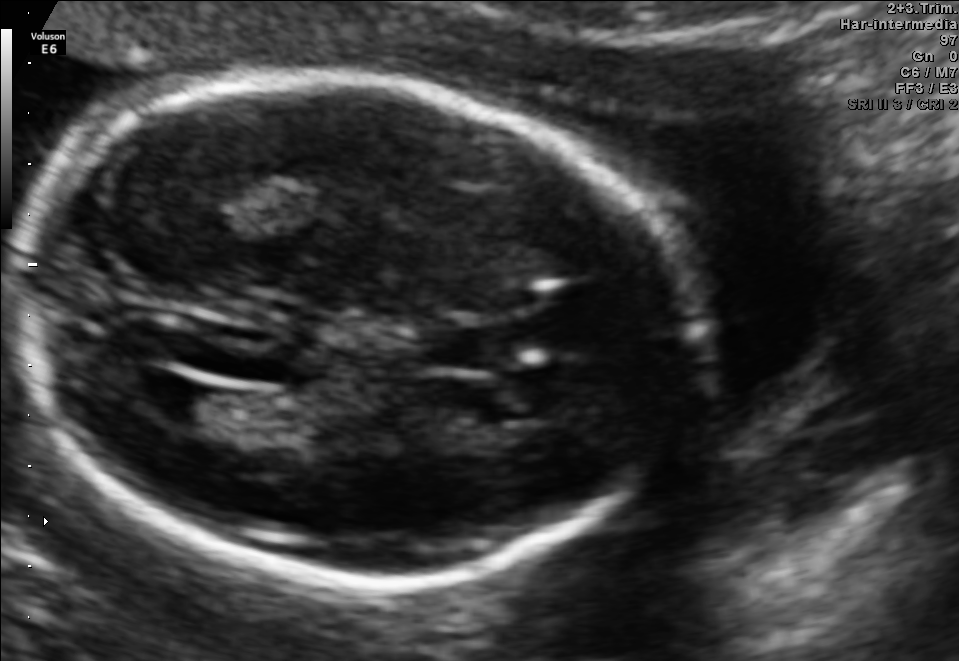
Fetal brain, trans-ventricular plane. Where is the cavum septum pellucidum?

CSP bounding box: [429,329,499,368]